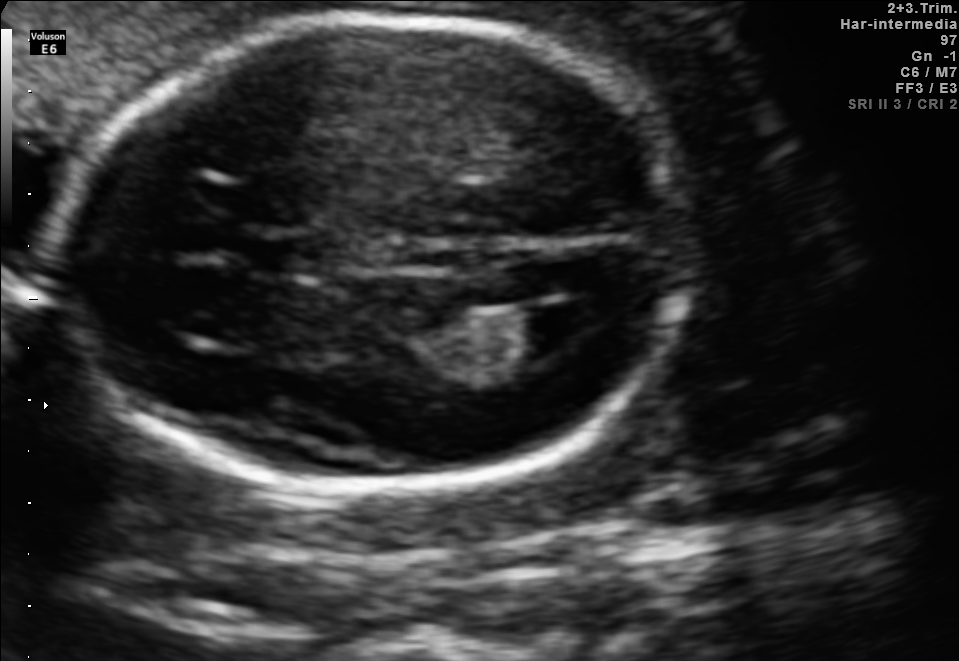
In this fetal brain, trans-ventricular plane, give the bounding box of the fetal head.

[54,9,703,502]